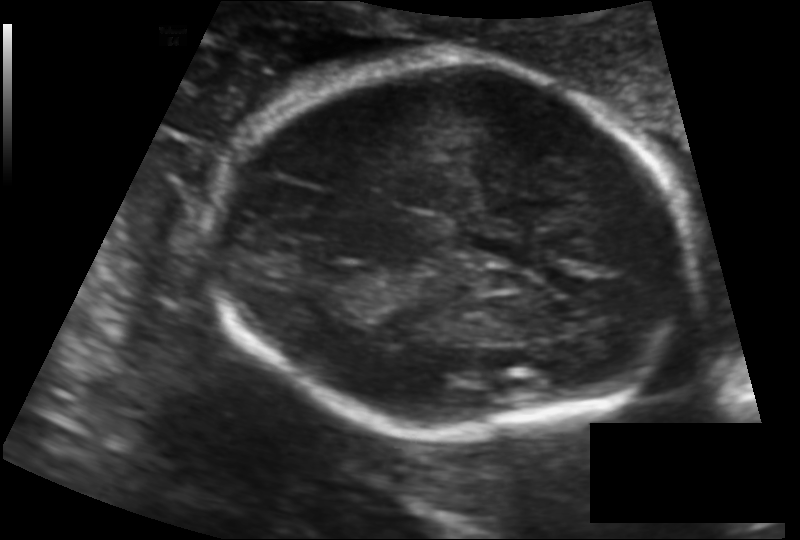
From this fetal ultrasound, estimate the head circumference (image width 102.5 mm).

Head circumference: 179.8 mm.